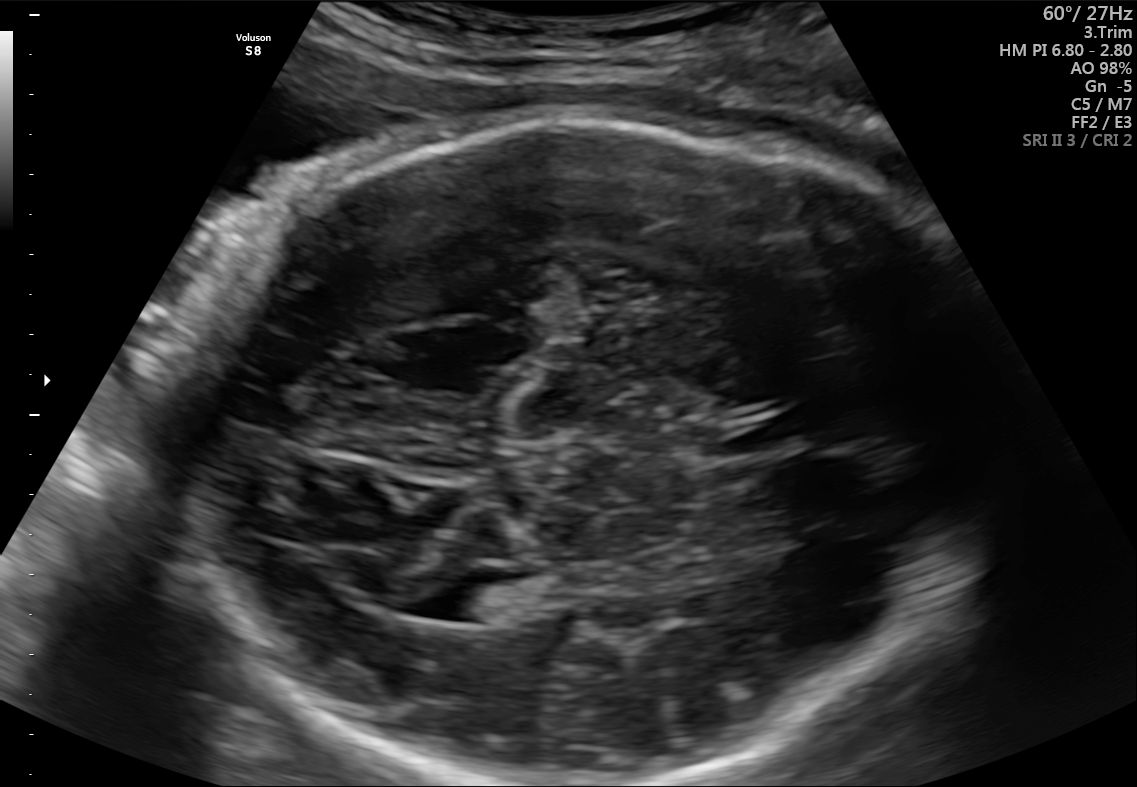
In this fetal brain, trans-thalamic plane, give bounding boxes for the head outline, cavum septum pellucidum (CSP), and lateral ventricle (LV), where visible.

Head: [177,119,1010,785]
CSP: [710,410,801,461]
Lateral ventricle: [416,563,526,633]